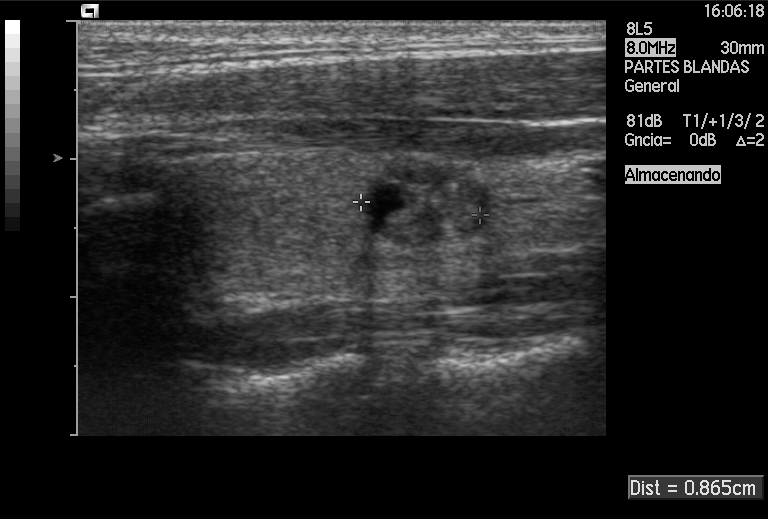
This is a 2D ultrasound frame. Does it show fetal abdomen, fetal brain, fetal femur, fetal thorax, maternal cervix, or other? If it's fetal brain and one of the three standard brain planes (trans-thalamic, trans-cerebellum, trans-ventricular), name which.

Other